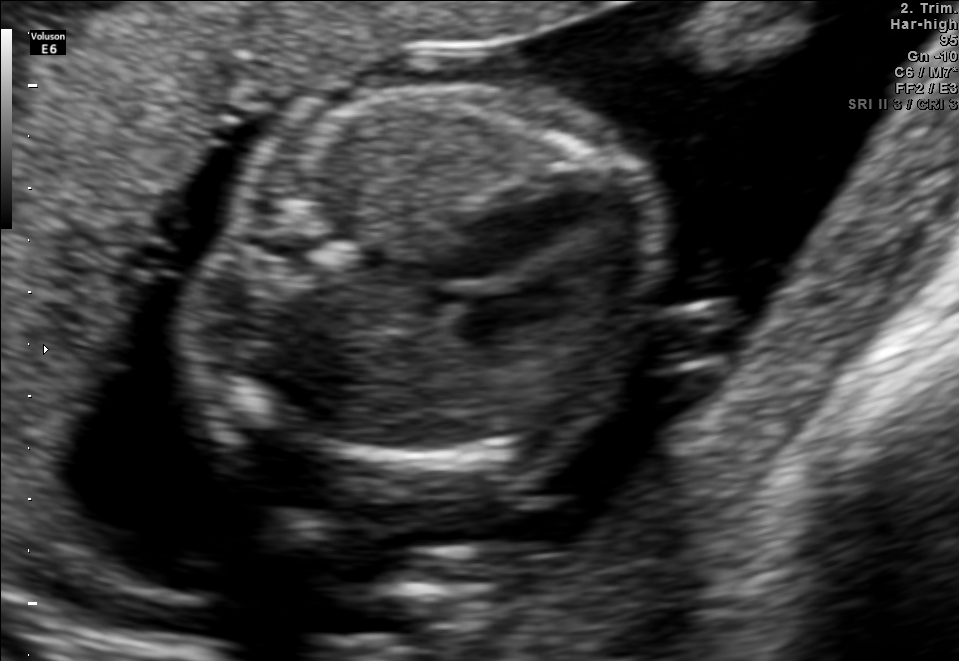
This is a 2D ultrasound frame. Does it show fetal abdomen, fetal brain, fetal femur, fetal thorax, maternal cervix, or other? If it's fetal brain and one of the three standard brain planes (trans-thalamic, trans-cerebellum, trans-ventricular), name which.

Fetal thorax